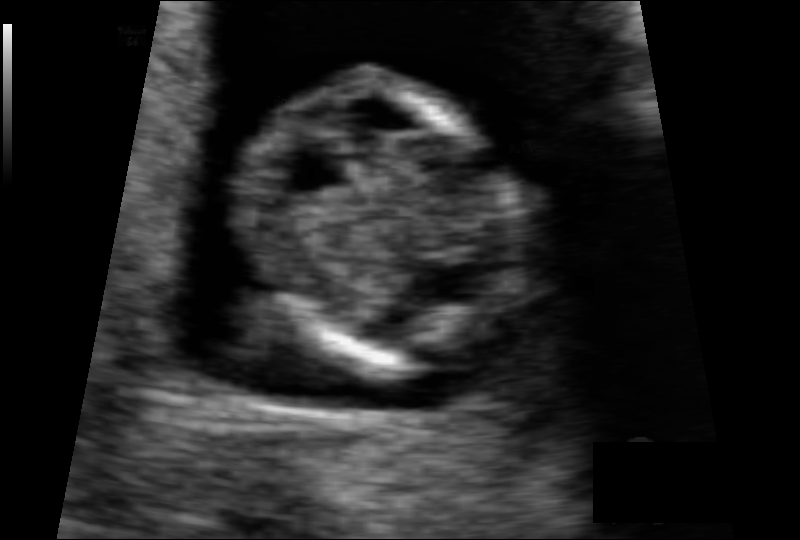
From this fetal ultrasound, estimate the head circumference (image width 59.9 mm).

Head circumference: 70.1 mm.